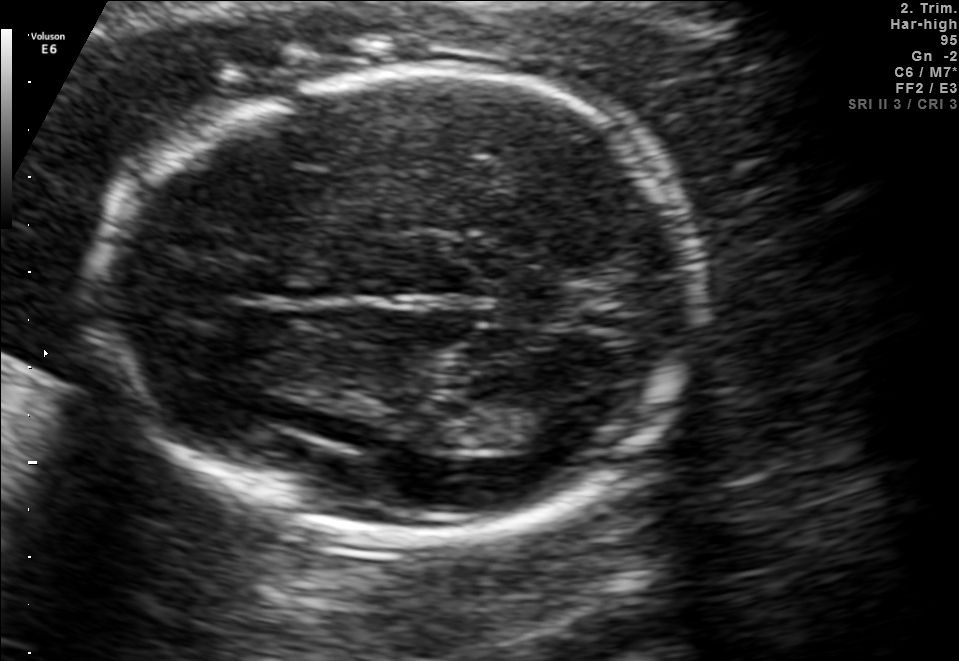
Fetal brain, trans-thalamic plane. Locate the fetal head.

Head: [117,68,700,531]